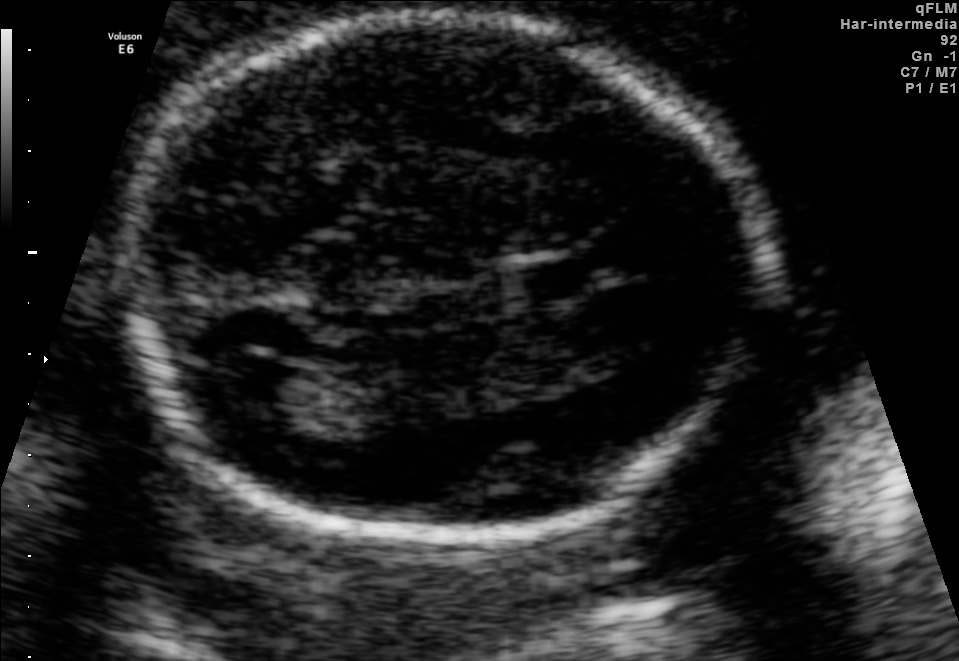
In this fetal brain, trans-ventricular plane, give the bounding box of the cavum septum pellucidum.

[498,241,612,316]